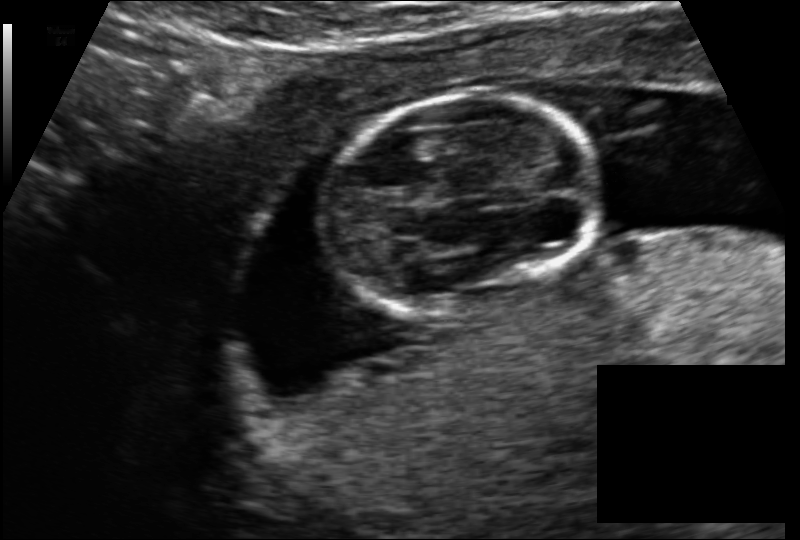
Estimate the fetal head circumference from this 2D ultrasound.

Head circumference: 94.3 mm (image width 91.1 mm).